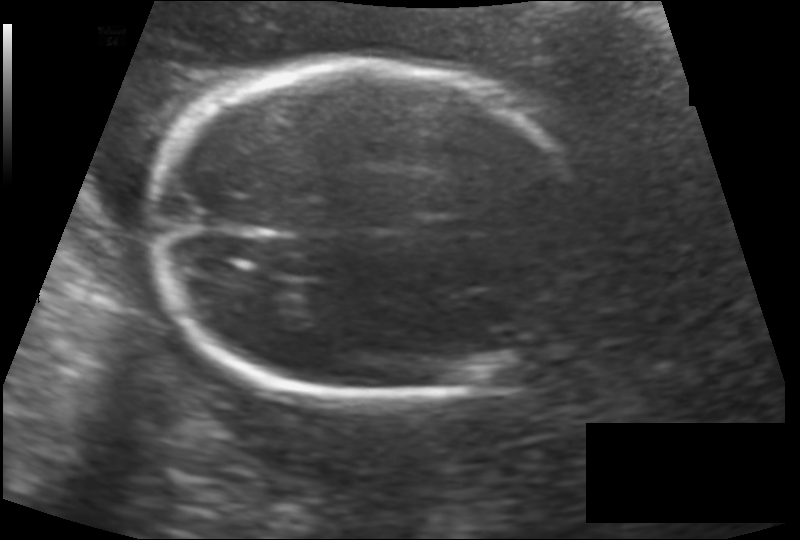
Fetal head ultrasound. Image width: 117.4 mm. Give [x1,y1,x2,y2] bounding boxes for each visible structure among: fetal head, CSP, LV.

Head: [150,63,586,400]